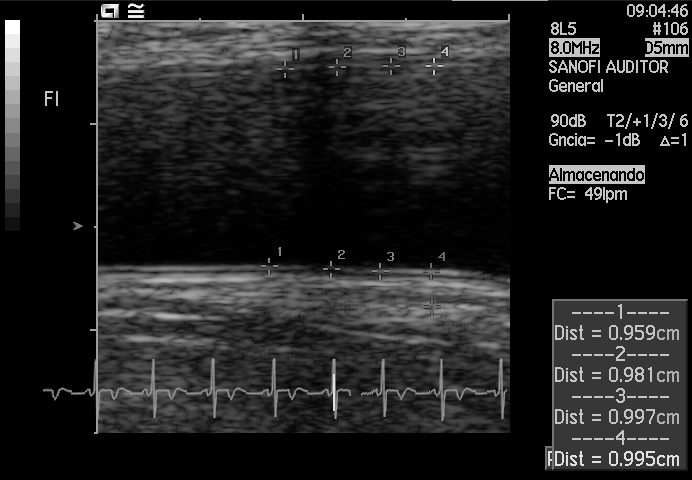
Which standard ultrasound plane is shown: fetal abdomen, fetal brain, fetal femur, fetal thorax, maternal cervix, or other? If it's fetal brain and one of the three standard brain planes (trans-thalamic, trans-cerebellum, trans-ventricular), name which.

Other